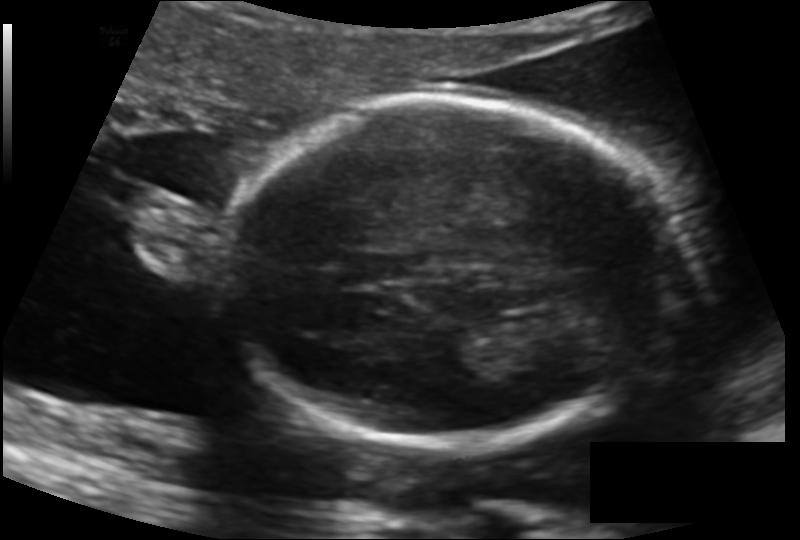
Estimate the fetal head circumference from this 2D ultrasound. Image width: 111.0 mm.

Head circumference: 177.7 mm.